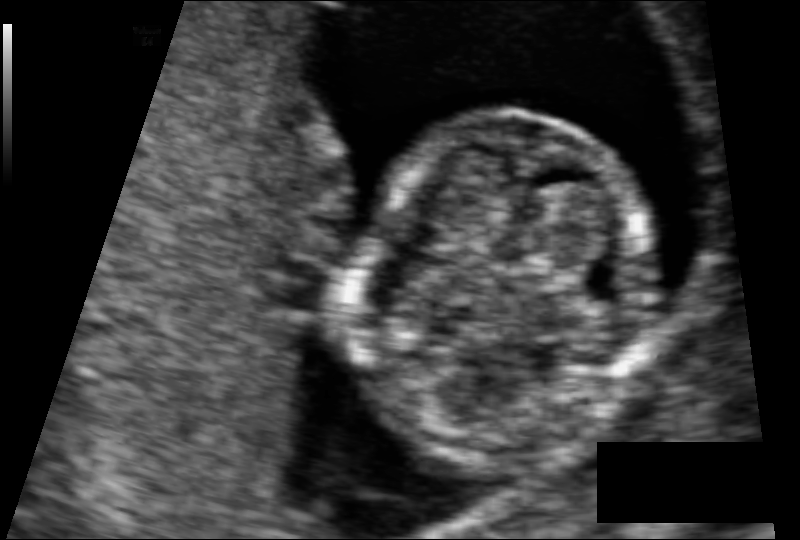
In this fetal head ultrasound, give bounding boxes for the head outline, cavum septum pellucidum (CSP), and lateral ventricle (LV), where visible. Image width: 58.9 mm.

Head: [358,112,657,464]